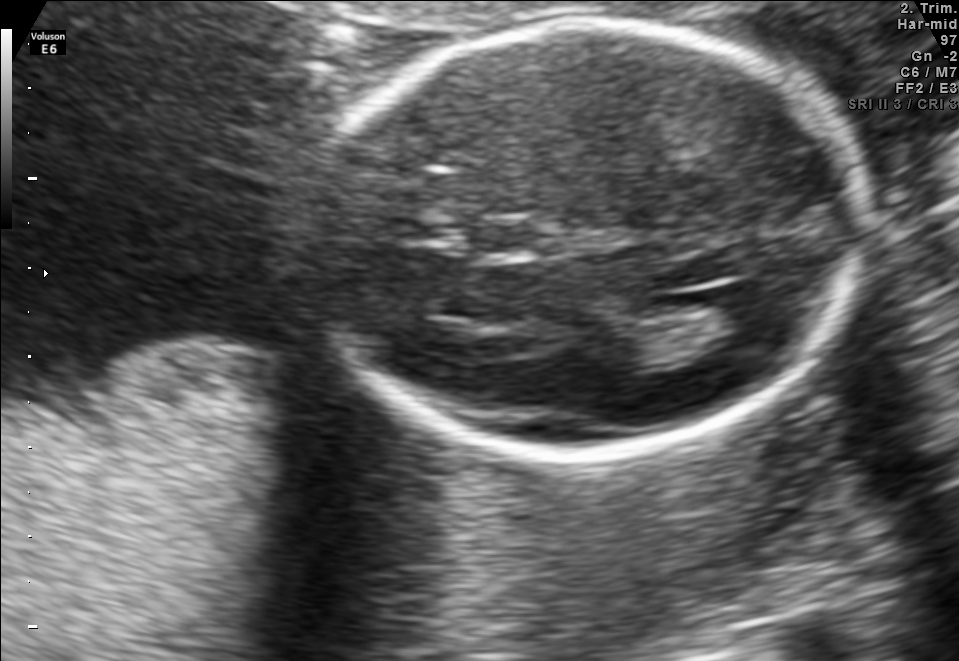
Fetal brain, trans-ventricular plane. Where is the lateral ventricle?

Lateral ventricle bounding box: [706,272,791,346]